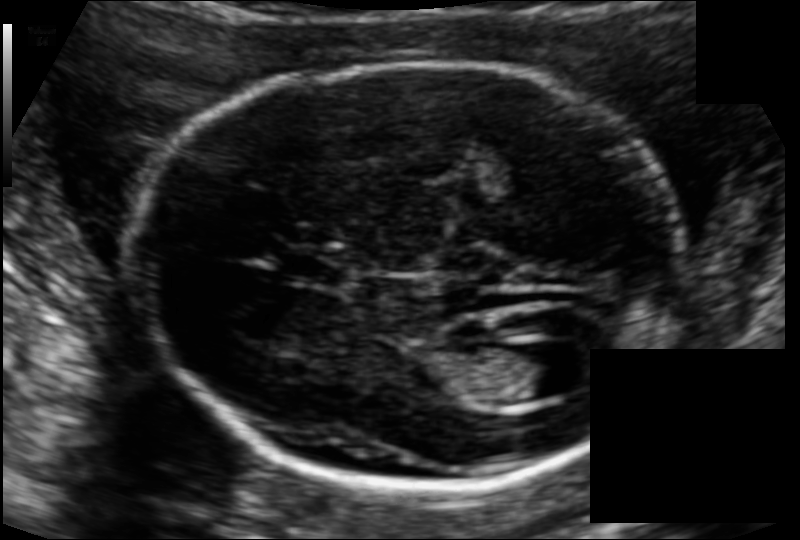
In this fetal head ultrasound, give bounding boxes for the head outline, cavum septum pellucidum (CSP), and lateral ventricle (LV), where visible. Image width: 88.5 mm.

Head: [123,65,692,484]
CSP: [277,248,345,285]
Lateral ventricle: [497,338,581,404]